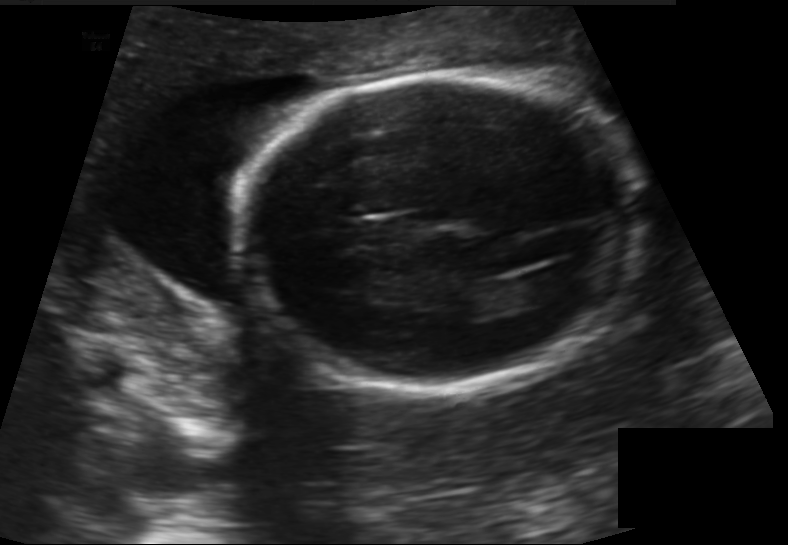
Fetal head ultrasound. Image width: 122.2 mm. Where is the lateral ventricle?

Lateral ventricle bounding box: [517,259,589,308]